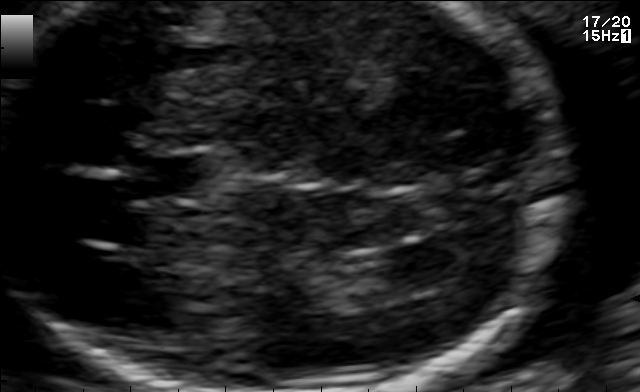
Fetal brain, trans-ventricular plane. Where is the cavum septum pellucidum?

CSP bounding box: [130,157,201,197]